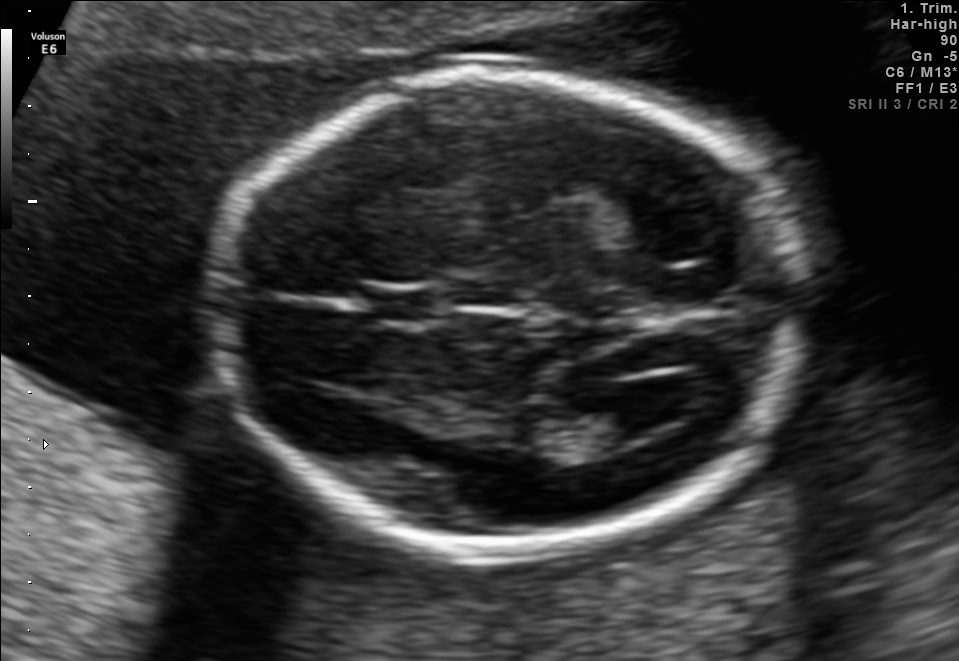
Fetal brain, trans-ventricular plane. Where is the cavum septum pellucidum?

CSP bounding box: [369,291,434,321]